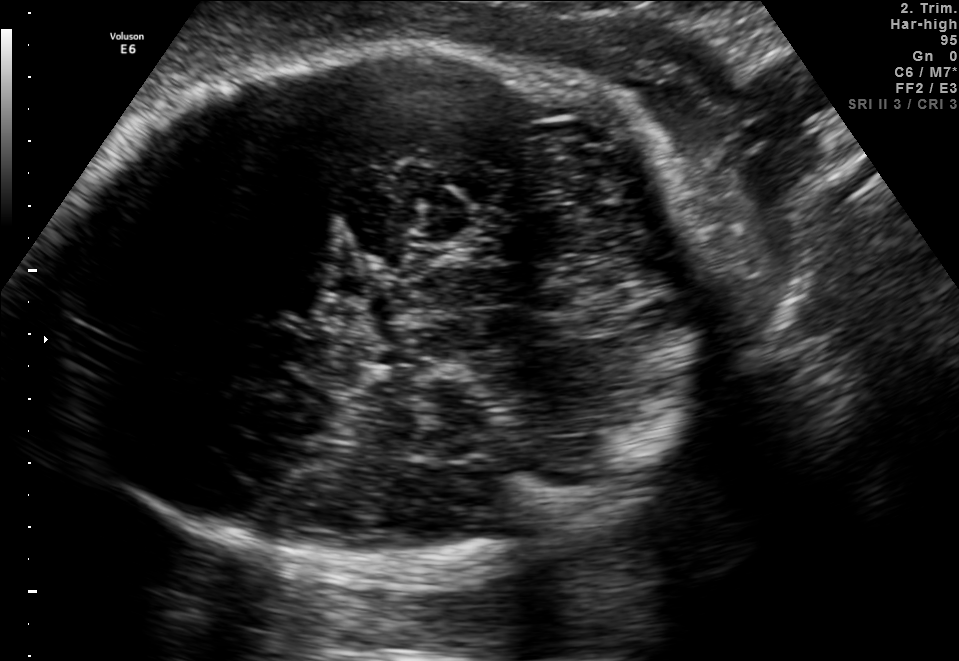
Fetal brain, trans-thalamic plane. Locate the fetal head.

Head: [57,44,700,565]